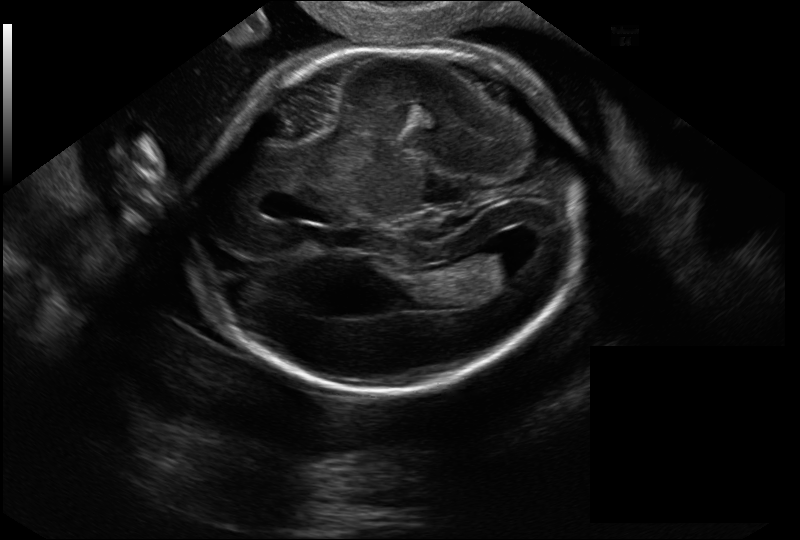
Fetal head ultrasound. Image width: 115.6 mm. Locate the lateral ventricle.

Lateral ventricle: [472,228,539,290]